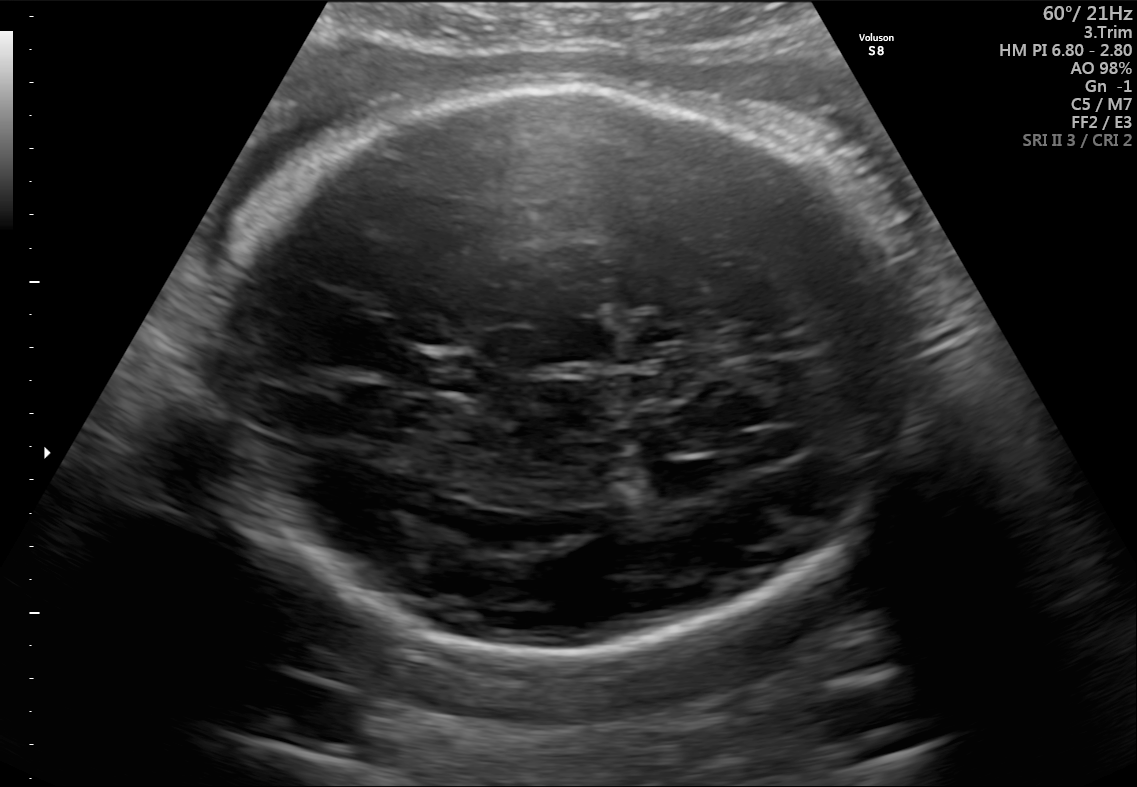
Fetal brain, trans-thalamic plane. Where is the lateral ventricle?

Lateral ventricle bounding box: [644,458,720,502]